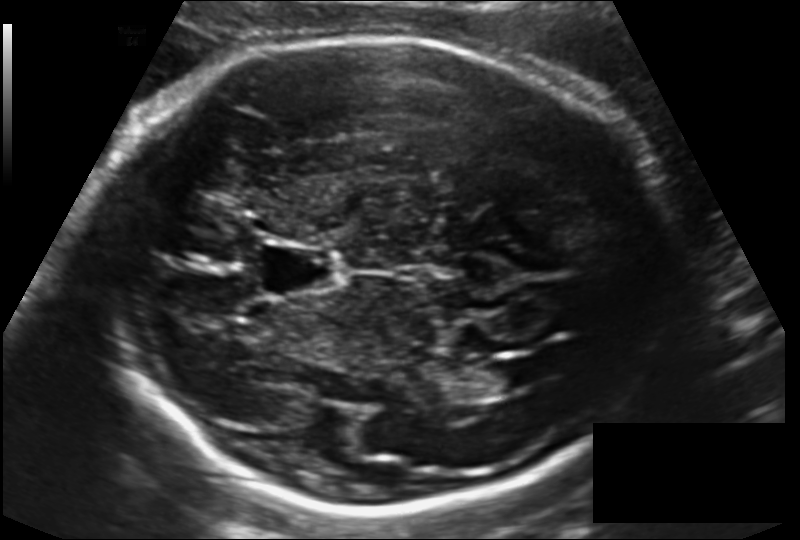
In this fetal head ultrasound, give the bounding box of the fetal head. Image width: 123.9 mm.

[94,37,669,515]